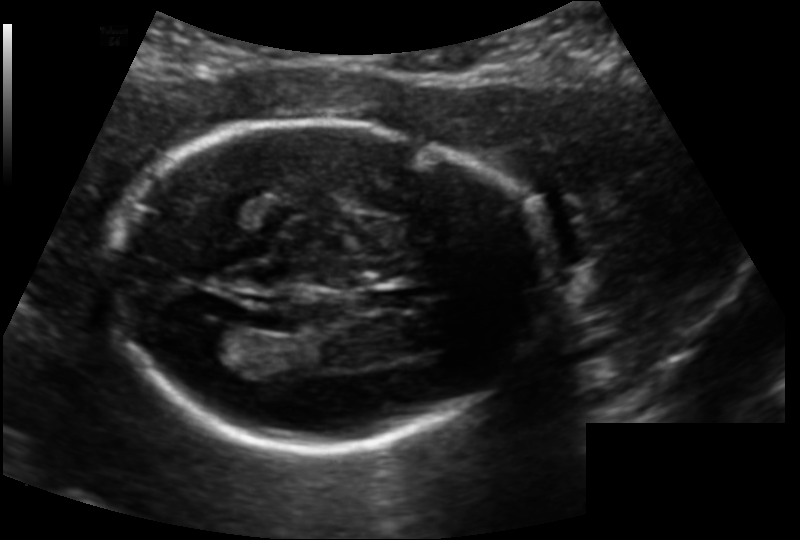
From this fetal ultrasound, estimate the head circumference (image width 111.5 mm).

Head circumference: 175.4 mm.